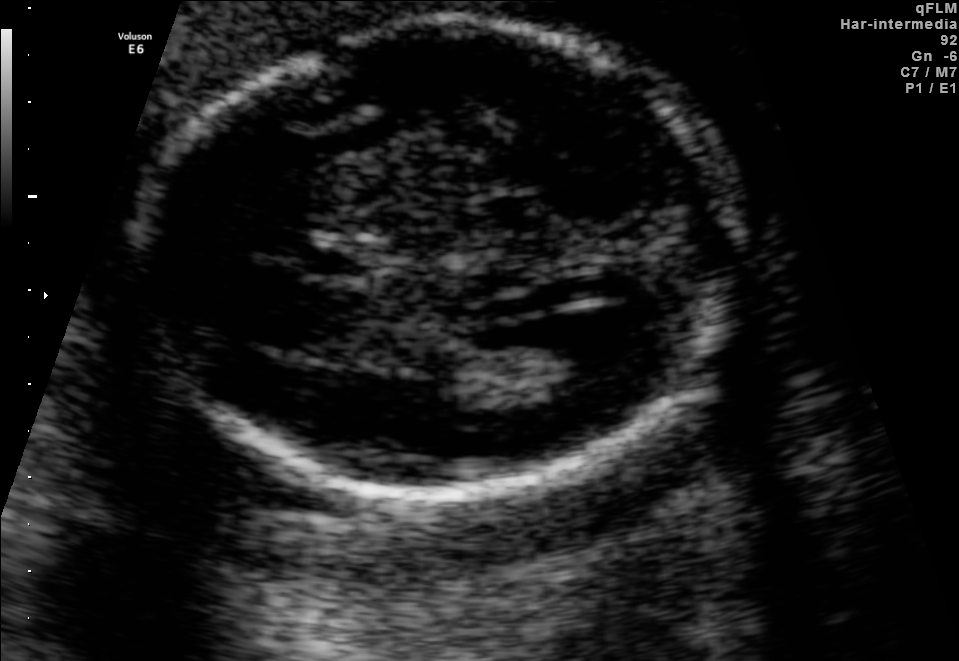
Fetal brain, trans-ventricular plane. Give [x1,y1,x2,y2] bounding boxes for each visible structure among: fetal head, CSP, LV.

Head: [130,7,745,498]
CSP: [299,241,374,284]
Lateral ventricle: [506,304,632,391]